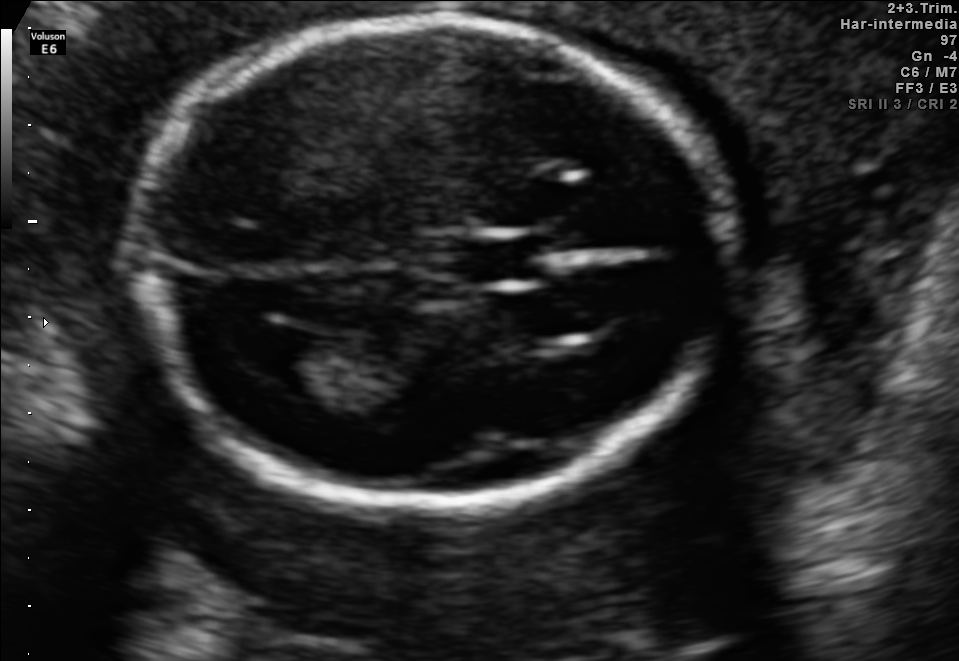
Fetal brain, trans-ventricular plane. Locate the fetal head.

Head: [120,13,741,512]